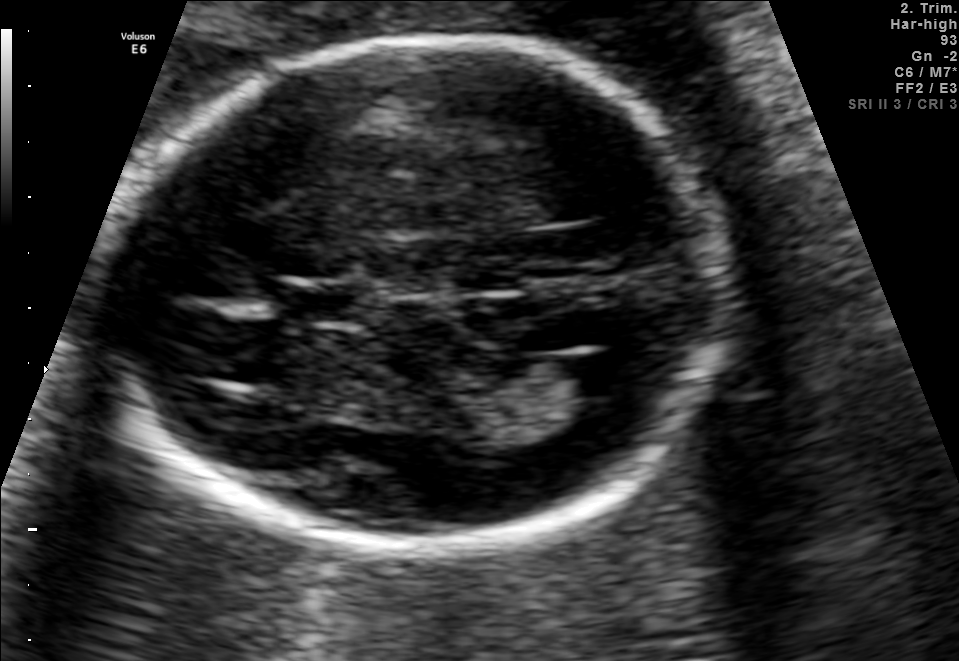
Fetal brain, trans-ventricular plane. Locate the fetal head.

Head: [100,31,747,562]